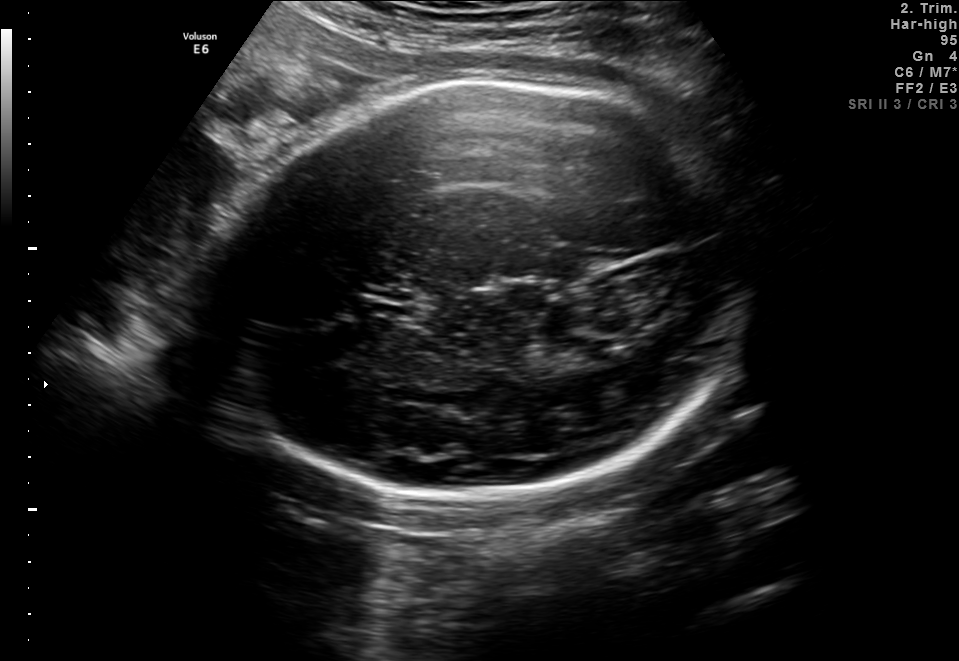
In this fetal brain, trans-thalamic plane, give bounding boxes for the head outline, cavum septum pellucidum (CSP), and lateral ventricle (LV), where visible.

Head: [204,76,753,489]